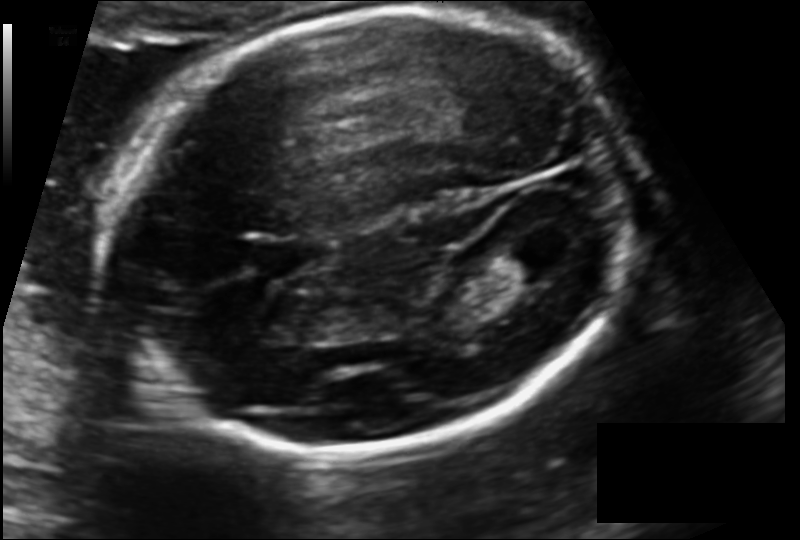
Fetal head ultrasound. Image width: 105.5 mm. Where is the lateral ventricle?

Lateral ventricle bounding box: [497,221,579,292]